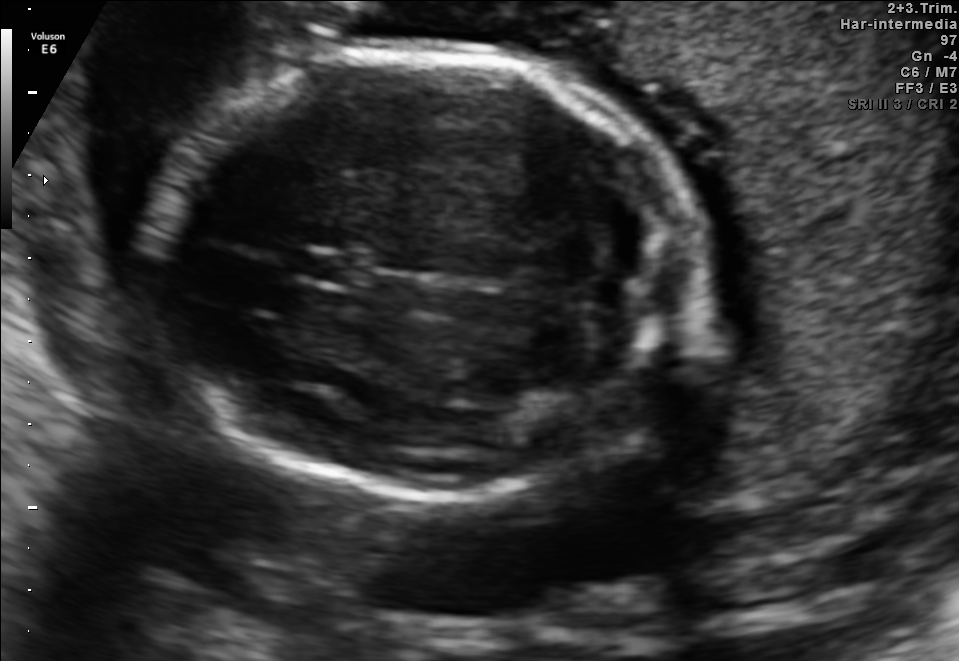
Fetal brain, trans-cerebellum plane. Locate the fetal head.

Head: [154,49,701,496]